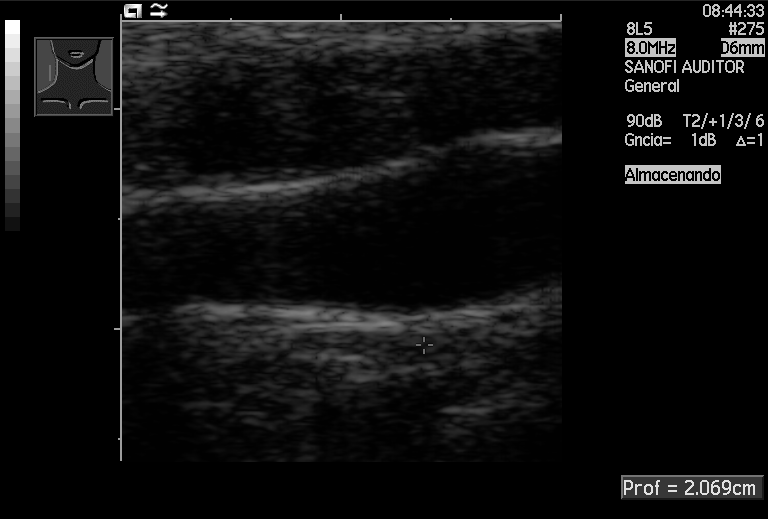
Which standard ultrasound plane is shown: fetal abdomen, fetal brain, fetal femur, fetal thorax, maternal cervix, or other? If it's fetal brain and one of the three standard brain planes (trans-thalamic, trans-cerebellum, trans-ventricular), name which.

Other